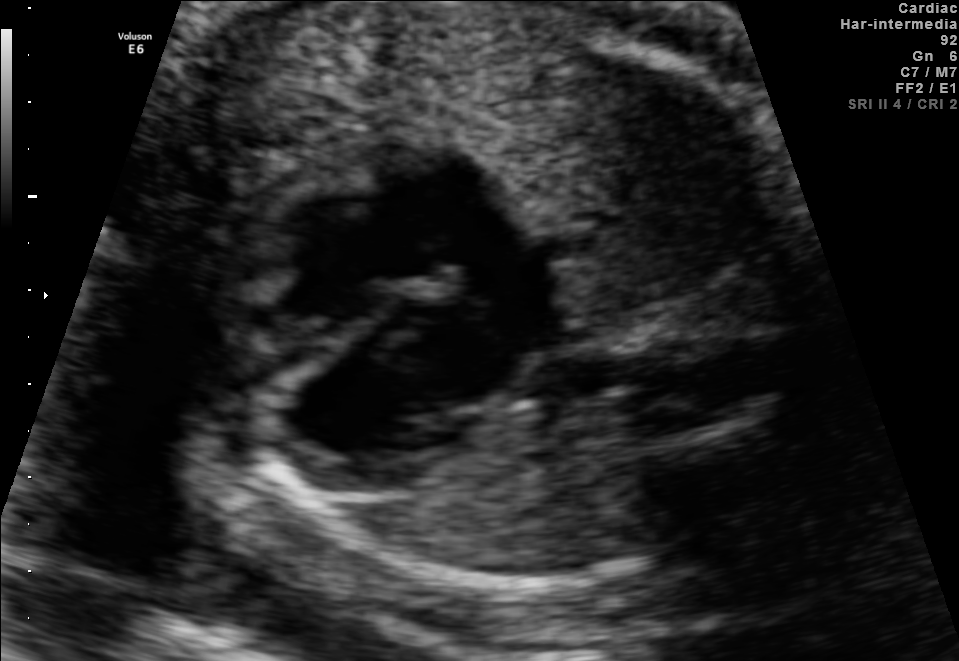
This is a 2D ultrasound frame. Does it show fetal abdomen, fetal brain, fetal femur, fetal thorax, maternal cervix, or other? If it's fetal brain and one of the three standard brain planes (trans-thalamic, trans-cerebellum, trans-ventricular), name which.

Fetal thorax